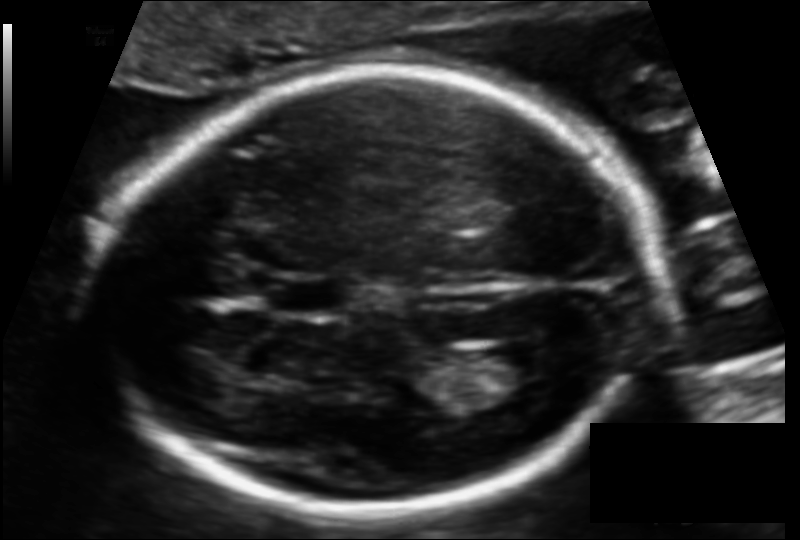
Fetal head ultrasound. Image width: 89.8 mm. Locate the fetal head and, if visible, the cavum septum pellucidum (CSP) and lateral ventricle (LV). Give bounding boxes as [x1,y1,x2,y2].

Head: [94,69,652,511]
CSP: [265,277,343,315]
Lateral ventricle: [477,331,560,394]